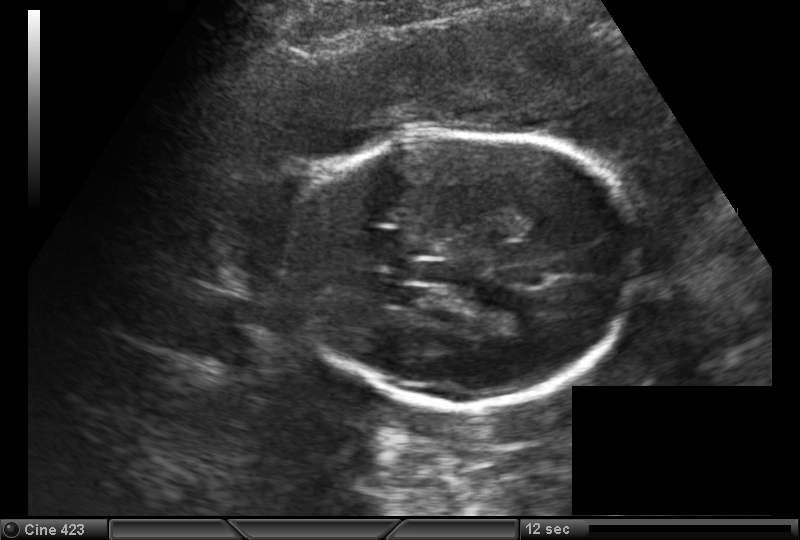
In this fetal head ultrasound, give bounding boxes for the head outline, cavum septum pellucidum (CSP), and lateral ventricle (LV), where visible. Image width: 138.2 mm.

Head: [289,132,636,409]
CSP: [402,260,451,282]